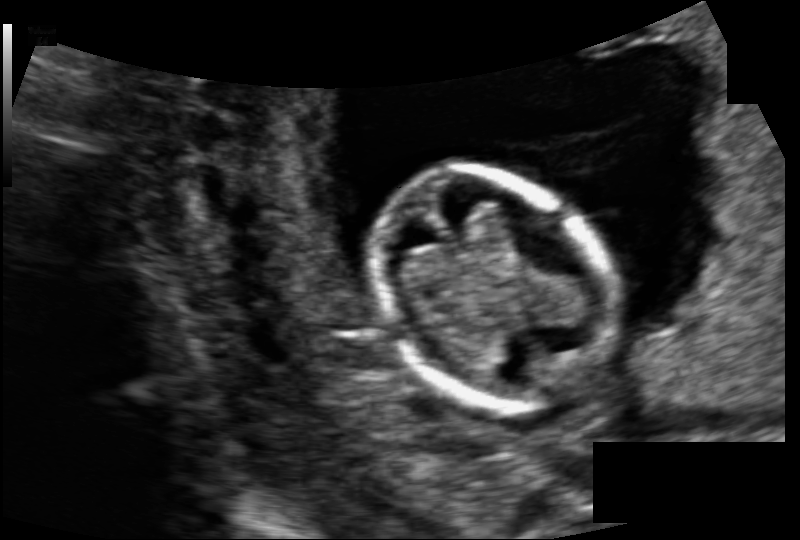
Measure the fetal head circumference shown in this ultrasound image. Image width: 83.3 mm.

Head circumference: 82.0 mm.